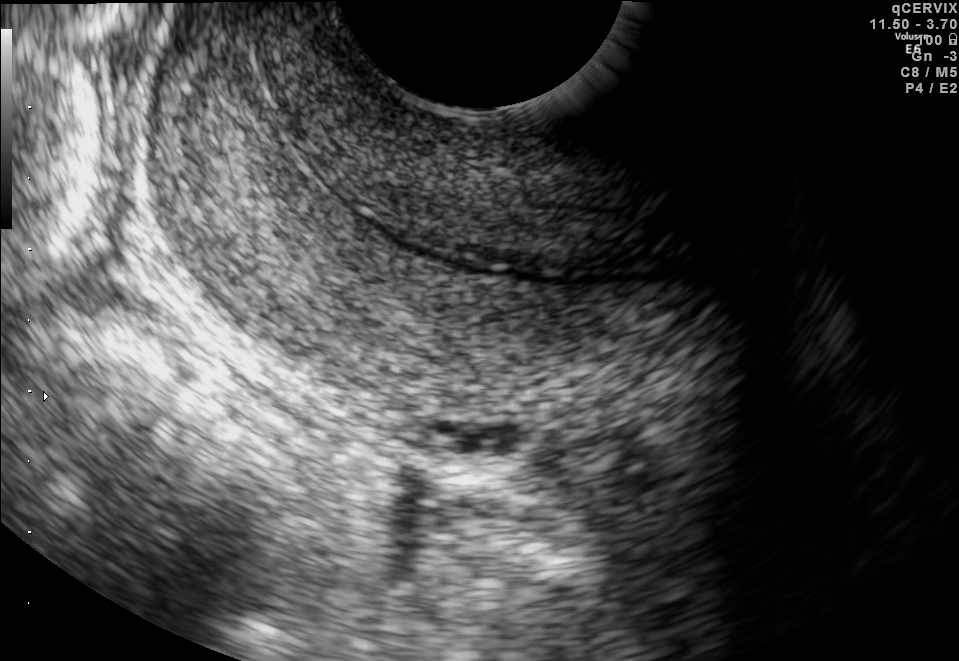
Identify the standard plane in this ultrasound image: fetal abdomen, fetal brain, fetal femur, fetal thorax, maternal cervix, or other. If it's fetal brain and one of the three standard brain planes (trans-thalamic, trans-cerebellum, trans-ventricular), name which.

Maternal cervix